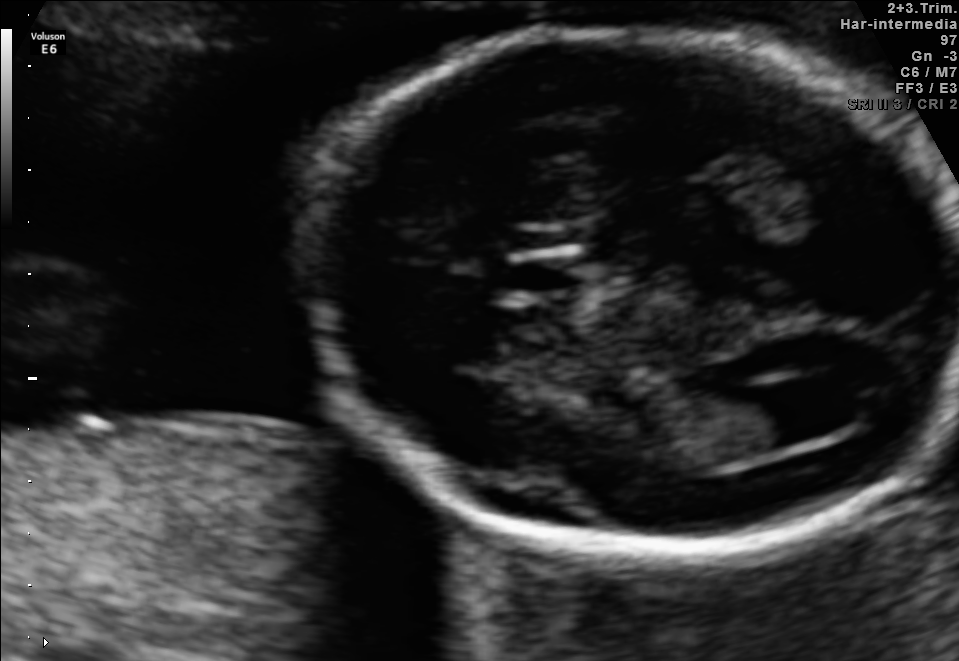
Classify this ultrasound image as one of these — fetal abdomen, fetal brain, fetal femur, fetal thorax, maternal cervix, or other. If it's fetal brain and one of the three standard brain planes (trans-thalamic, trans-cerebellum, trans-ventricular), name which.

Fetal brain (trans-ventricular plane)